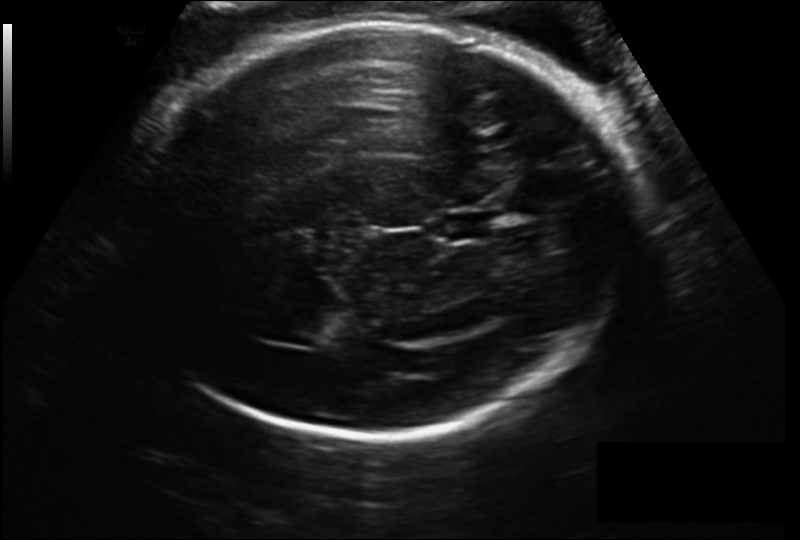
In this fetal head ultrasound, give the bounding box of the cavum septum pellucidum. Image width: 164.9 mm.

[432,208,498,244]